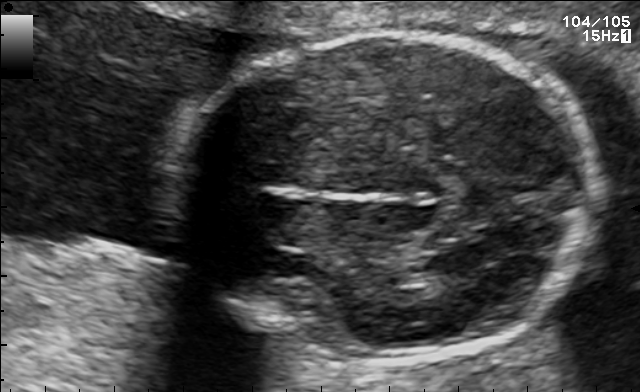
Identify the standard plane in this ultrasound image: fetal abdomen, fetal brain, fetal femur, fetal thorax, maternal cervix, or other. If it's fetal brain and one of the three standard brain planes (trans-thalamic, trans-cerebellum, trans-ventricular), name which.

Fetal brain (trans-thalamic plane)